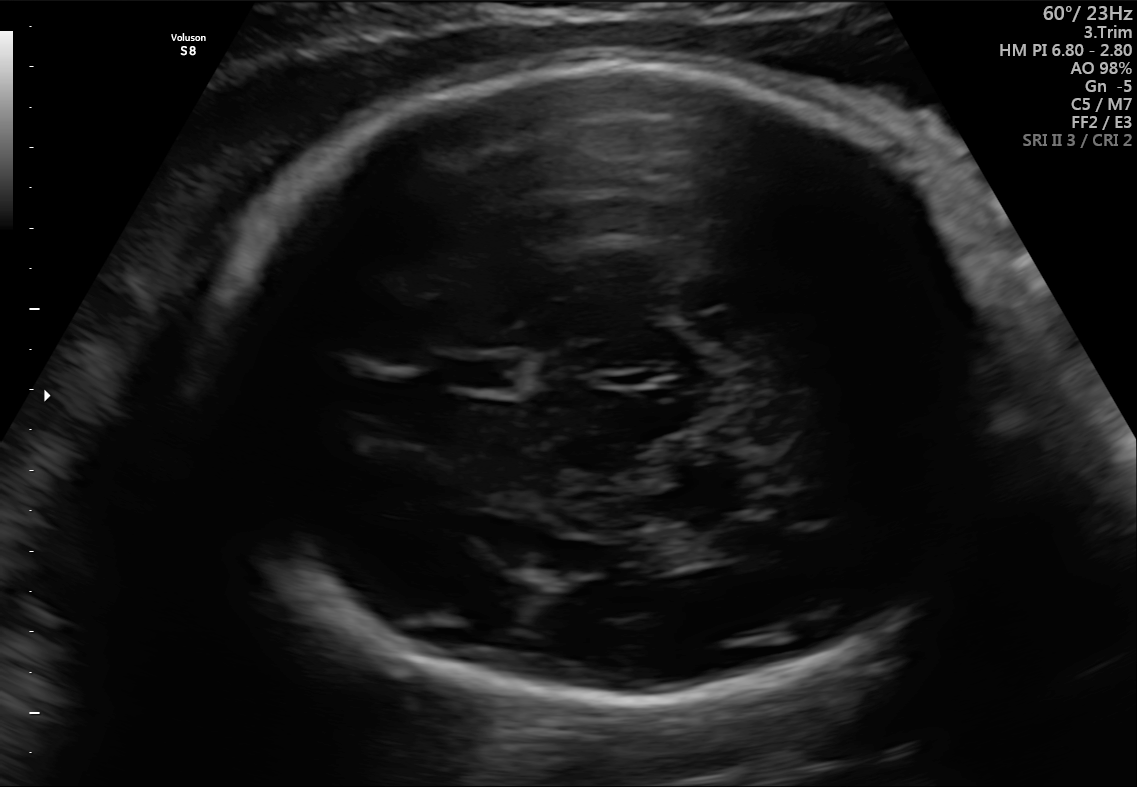
Which standard ultrasound plane is shown: fetal abdomen, fetal brain, fetal femur, fetal thorax, maternal cervix, or other? If it's fetal brain and one of the three standard brain planes (trans-thalamic, trans-cerebellum, trans-ventricular), name which.

Fetal brain (trans-thalamic plane)